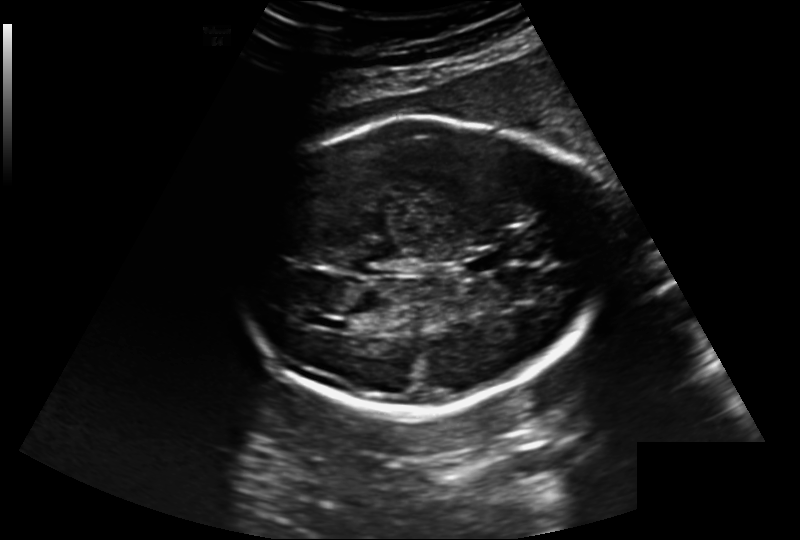
Measure the fetal head circumference shown in this ultrasound image. Image width: 175.6 mm.

Head circumference: 241.7 mm.